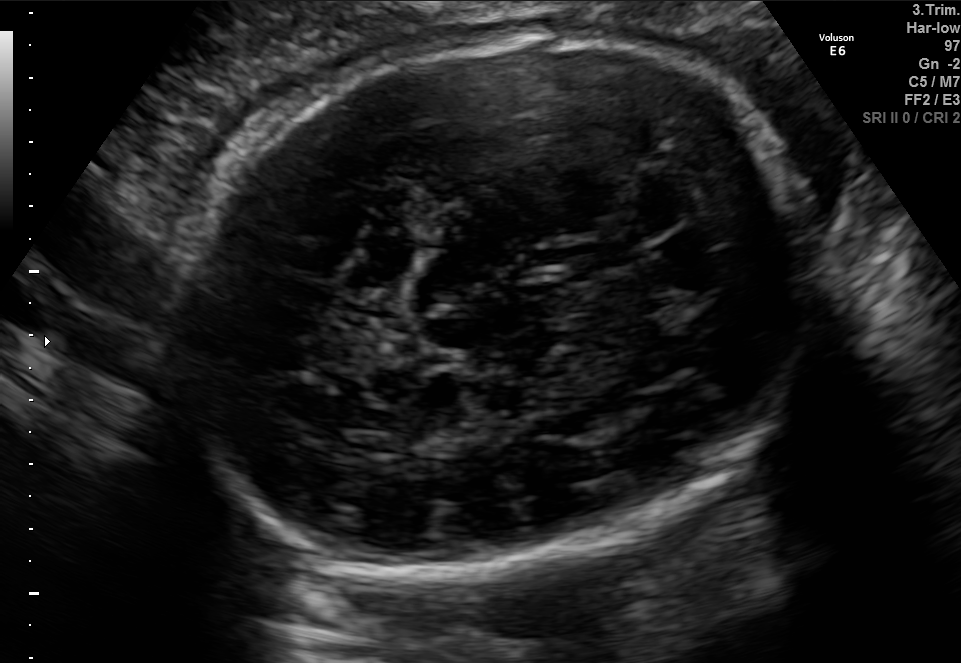
In this fetal brain, trans-thalamic plane, give the bounding box of the fetal head.

[183,34,802,581]